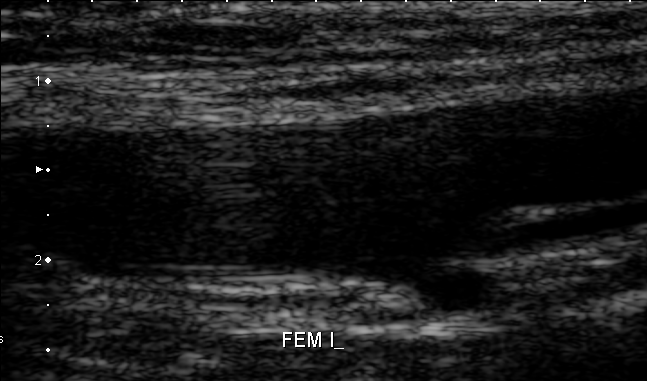
This is a 2D ultrasound frame. Does it show fetal abdomen, fetal brain, fetal femur, fetal thorax, maternal cervix, or other? If it's fetal brain and one of the three standard brain planes (trans-thalamic, trans-cerebellum, trans-ventricular), name which.

Other